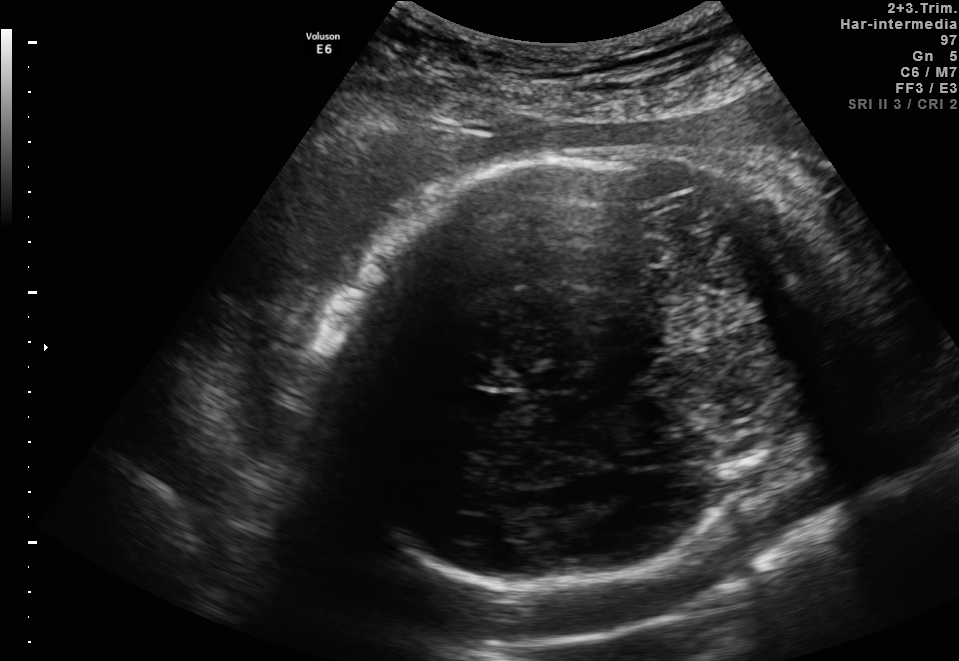
Fetal brain, trans-thalamic plane. Locate the fetal head and, if visible, the cavum septum pellucidum (CSP) and lateral ventricle (LV). Give bounding boxes as [x1,y1,x2,y2].

Head: [323,148,806,587]